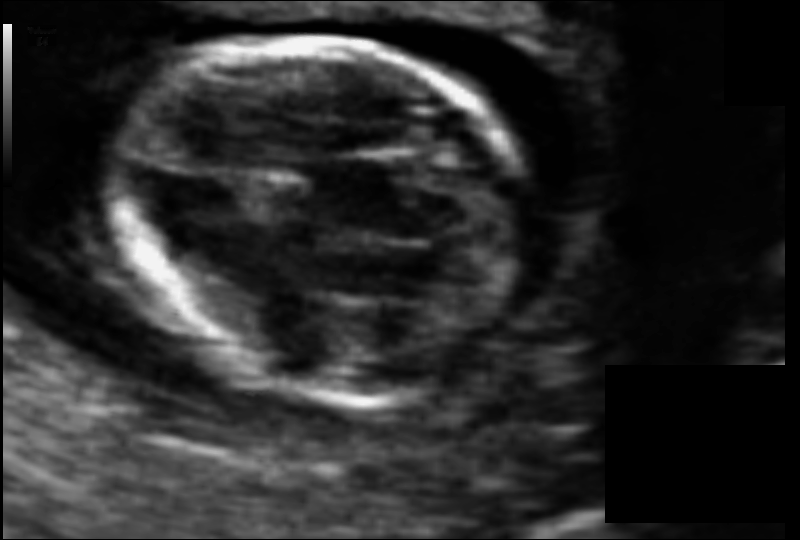
Fetal head ultrasound. Image width: 51.5 mm. Where is the fetal head?

Head bounding box: [112,39,540,399]